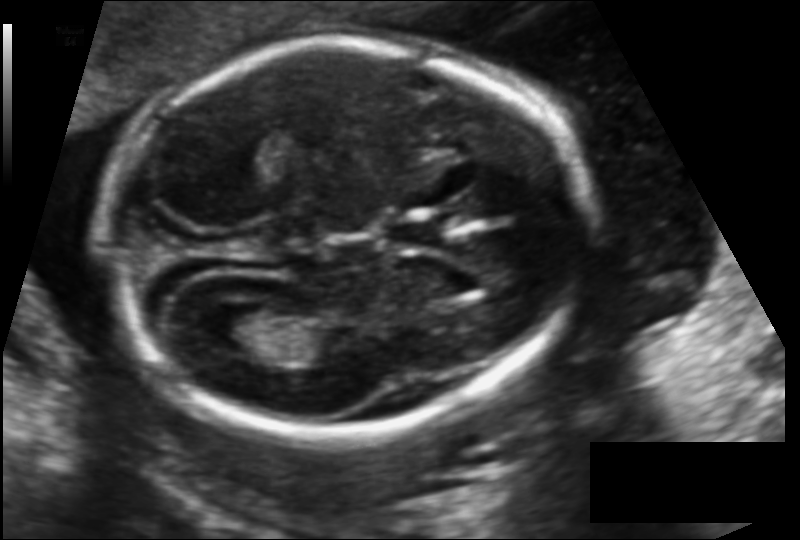
Fetal head ultrasound. Image width: 98.7 mm. Locate the fetal head and, if visible, the cavum septum pellucidum (CSP) and lateral ventricle (LV). Give bounding boxes as [x1,y1,x2,y2].

Head: [100,42,593,428]
CSP: [386,211,451,252]
Lateral ventricle: [200,308,271,352]